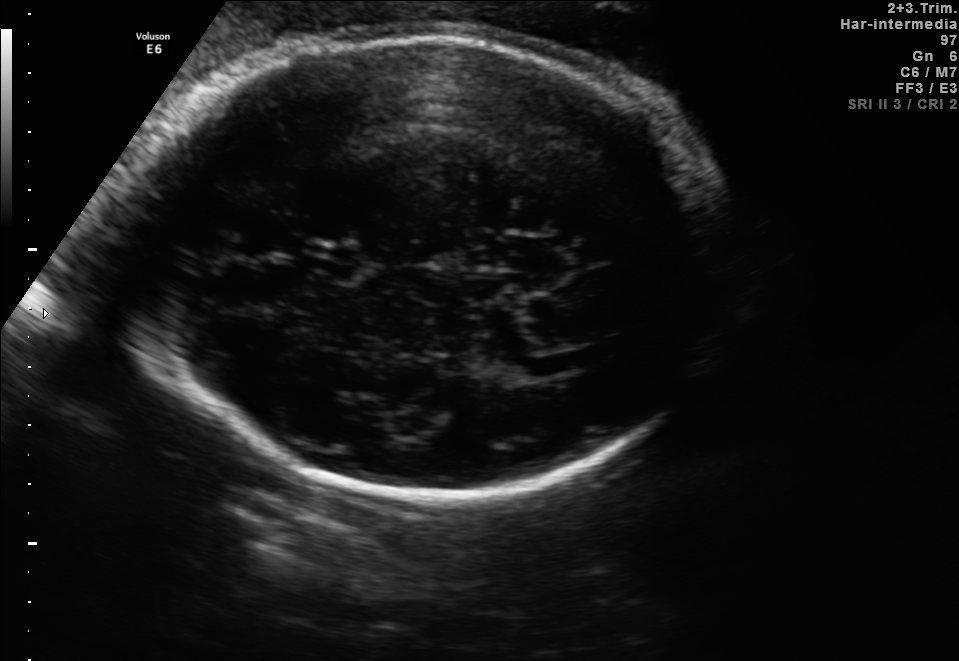
Fetal brain, trans-thalamic plane. Locate the fetal head and, if visible, the cavum septum pellucidum (CSP) and lateral ventricle (LV). Give bounding boxes as [x1,y1,x2,y2].

Head: [134,35,733,490]
CSP: [300,243,358,282]
Lateral ventricle: [555,334,627,377]